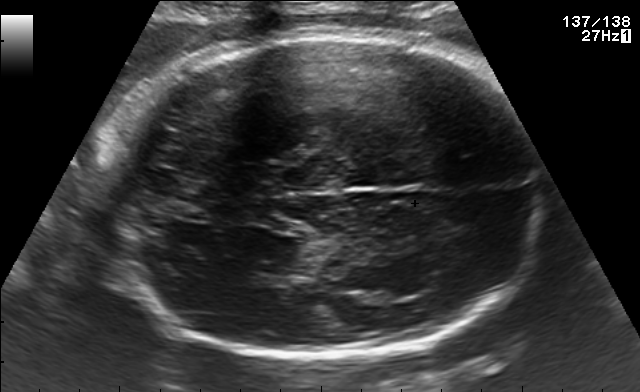
In this fetal brain, trans-thalamic plane, give the bounding box of the fetal head.

[97,34,543,361]